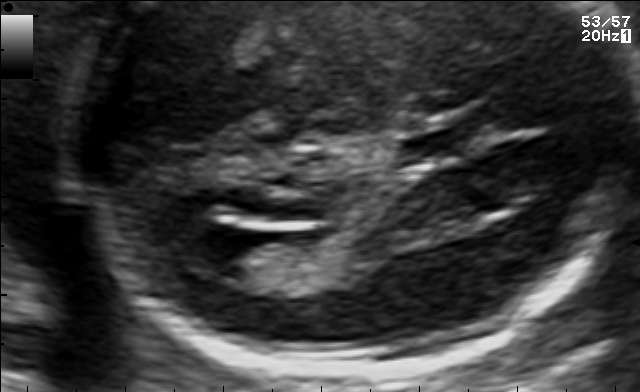
Fetal brain, trans-ventricular plane. Where is the lateral ventricle?

Lateral ventricle bounding box: [167,212,260,281]